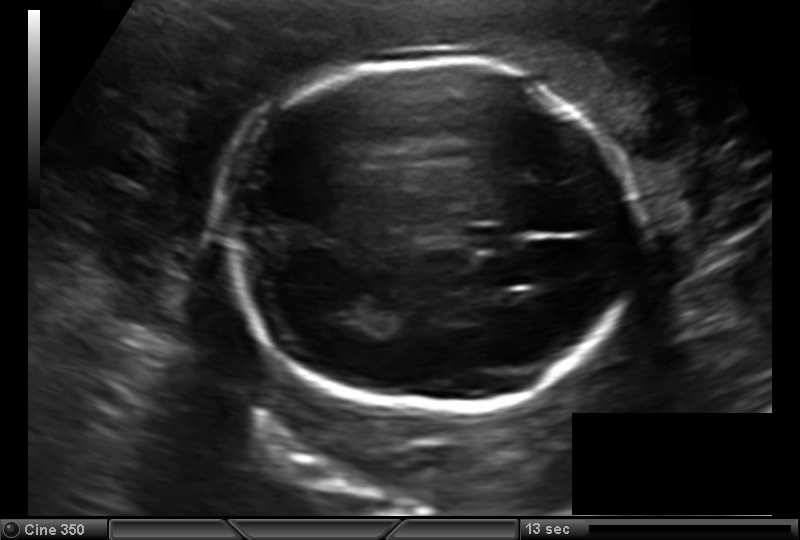
In this fetal head ultrasound, give the bounding box of the cavum septum pellucidum. Image width: 125.6 mm.

[466,226,518,248]